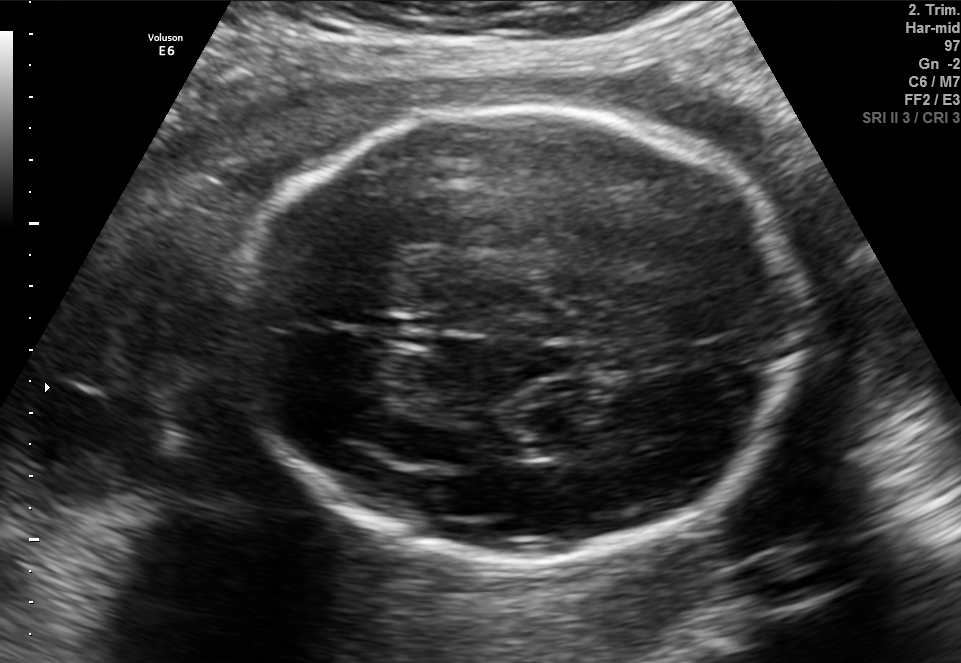
Fetal brain, trans-thalamic plane. Give [x1,y1,x2,y2] bounding boxes for each visible structure among: fetal head, CSP, LV.

Head: [220,107,799,558]